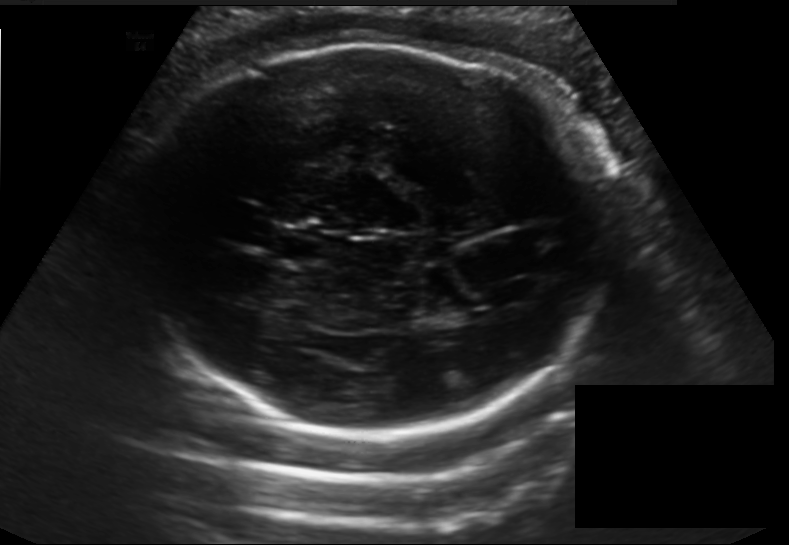
Fetal head ultrasound. Image width: 156.6 mm. Locate the fetal head.

Head: [128,44,610,435]